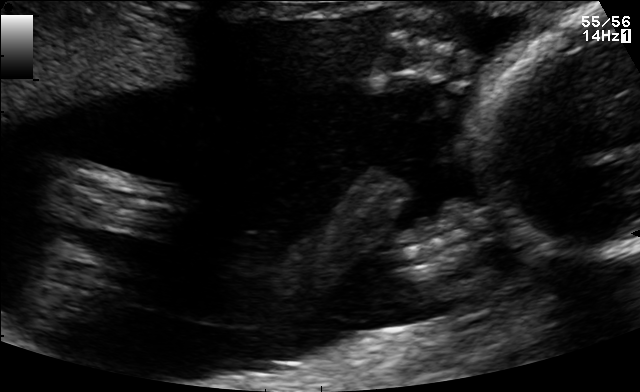
Classify this ultrasound image as one of these — fetal abdomen, fetal brain, fetal femur, fetal thorax, maternal cervix, or other. If it's fetal brain and one of the three standard brain planes (trans-thalamic, trans-cerebellum, trans-ventricular), name which.

Other